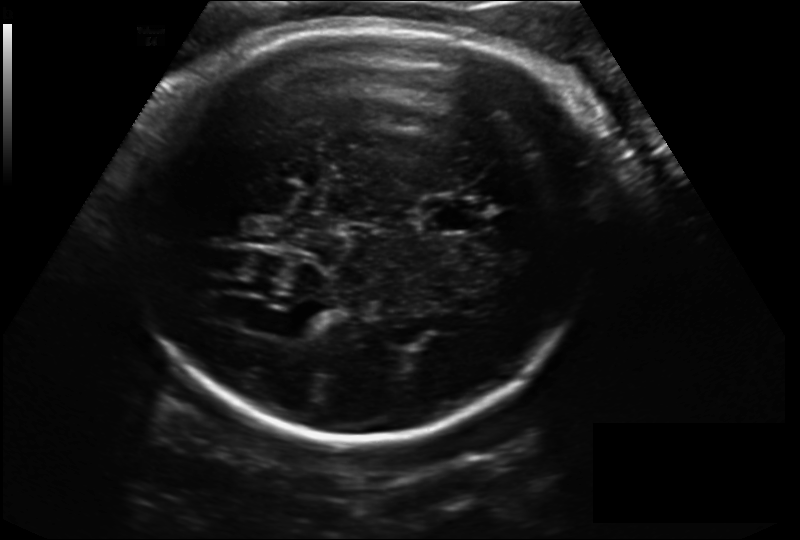
Fetal head ultrasound. Image width: 158.7 mm. Locate the fetal head and, if visible, the cavum septum pellucidum (CSP) and lateral ventricle (LV). Give bounding boxes as [x1,y1,x2,y2].

Head: [133,22,603,438]
CSP: [423,199,485,232]
Lateral ventricle: [266,307,321,344]